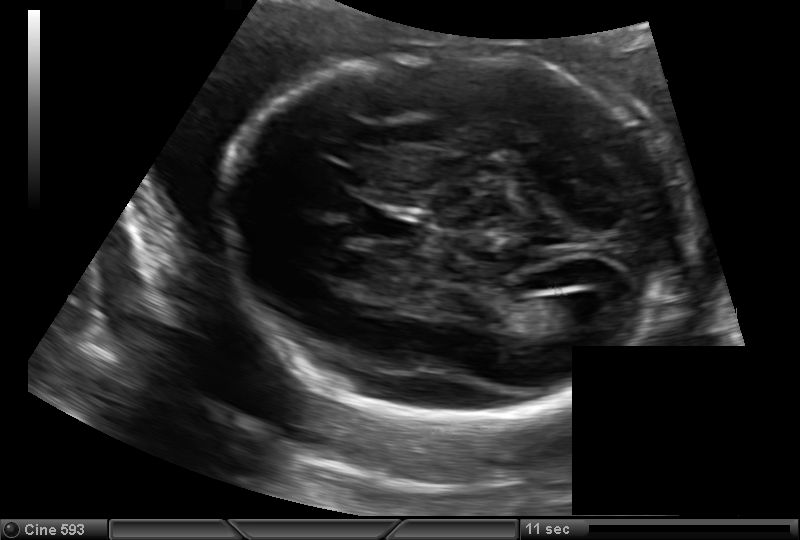
Estimate the fetal head circumference from this 2D ultrasound.

Head circumference: 196.0 mm (image width 115.2 mm).